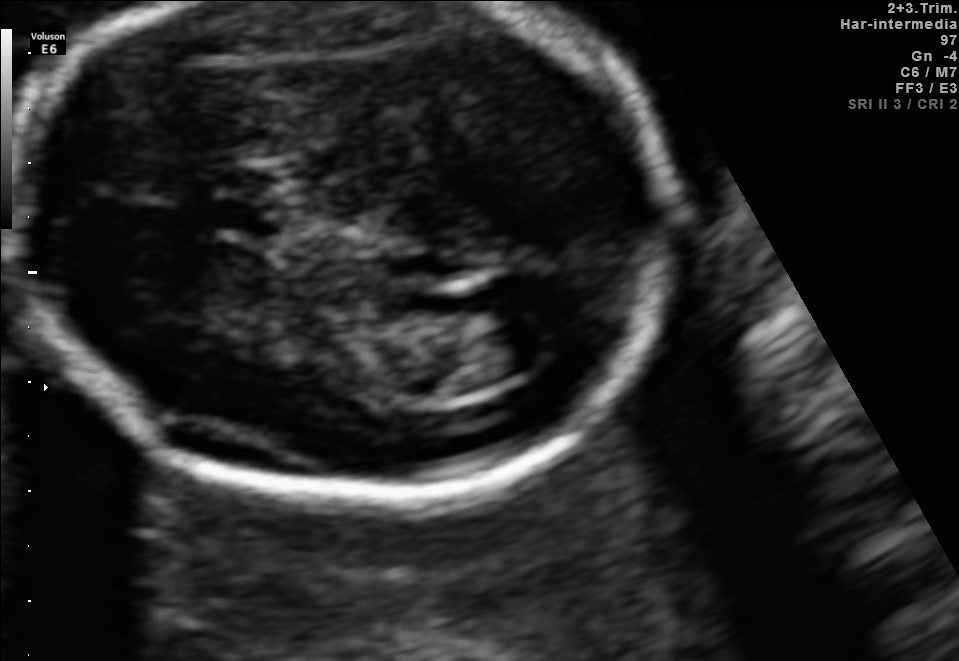
Which standard ultrasound plane is shown: fetal abdomen, fetal brain, fetal femur, fetal thorax, maternal cervix, or other? If it's fetal brain and one of the three standard brain planes (trans-thalamic, trans-cerebellum, trans-ventricular), name which.

Fetal brain (trans-ventricular plane)